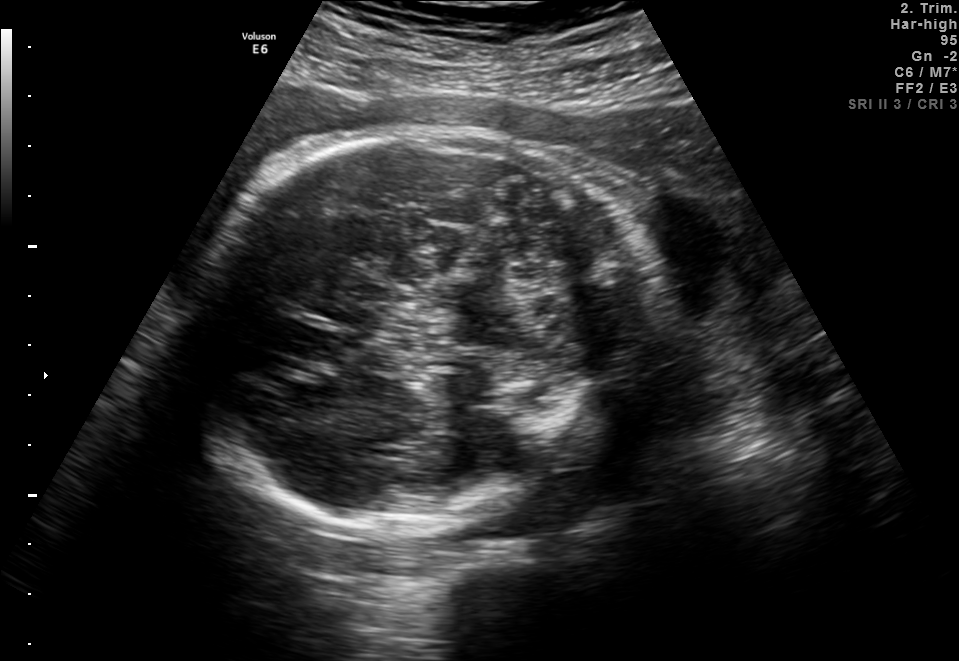
In this fetal brain, trans-thalamic plane, give bounding boxes for the head outline, cavum septum pellucidum (CSP), and lateral ventricle (LV), where visible.

Head: [192,130,657,535]